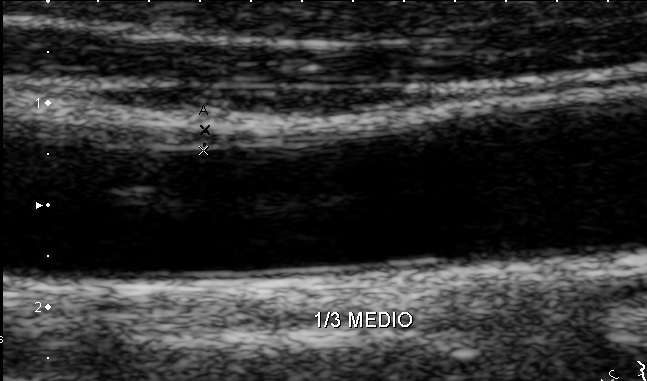
Which standard ultrasound plane is shown: fetal abdomen, fetal brain, fetal femur, fetal thorax, maternal cervix, or other? If it's fetal brain and one of the three standard brain planes (trans-thalamic, trans-cerebellum, trans-ventricular), name which.

Other